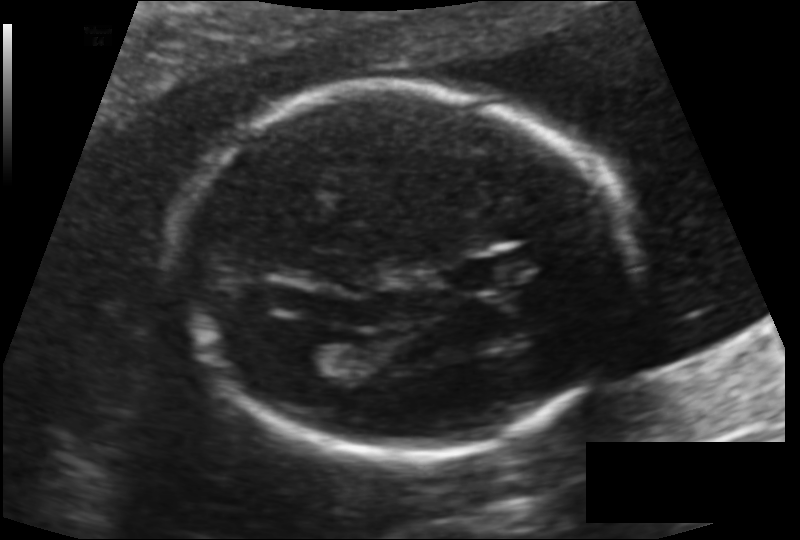
Estimate the fetal head circumference from this 2D ultrasound. Image width: 104.6 mm.

Head circumference: 175.8 mm.